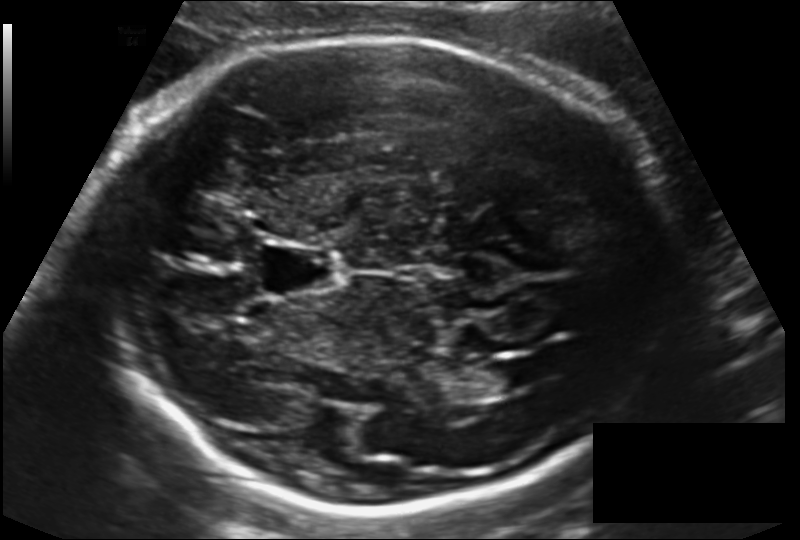
Fetal head ultrasound. Image width: 123.9 mm. Locate the fetal head and, if visible, the cavum septum pellucidum (CSP) and lateral ventricle (LV). Give bounding boxes as [x1,y1,x2,y2].

Head: [94,37,669,515]
CSP: [259,245,341,294]
Lateral ventricle: [470,357,527,399]